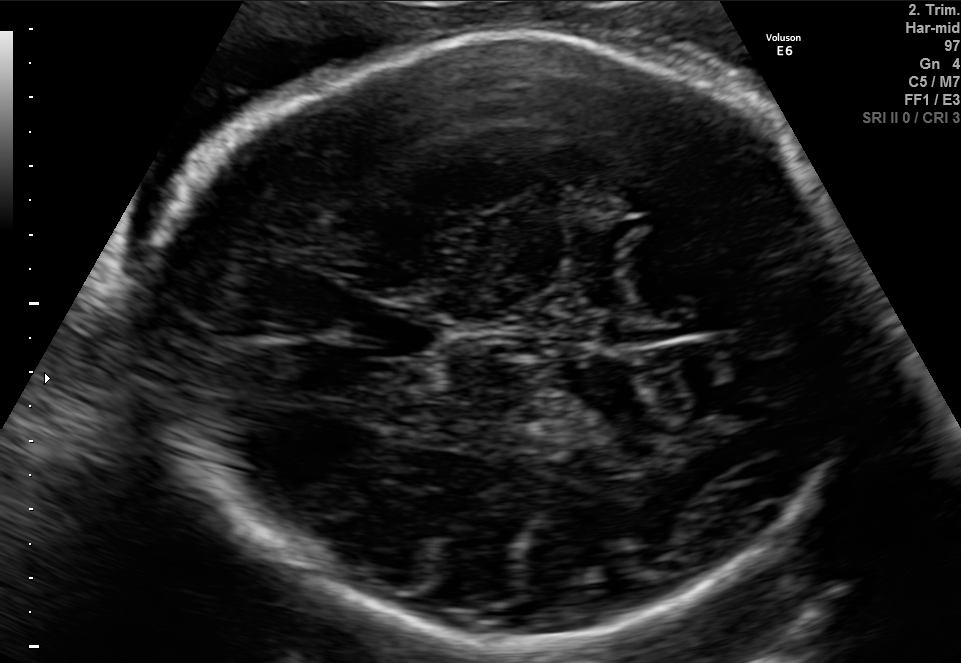
In this fetal brain, trans-thalamic plane, give bounding boxes for the head outline, cavum septum pellucidum (CSP), and lateral ventricle (LV), where visible.

Head: [148,31,861,648]
CSP: [361,304,444,363]